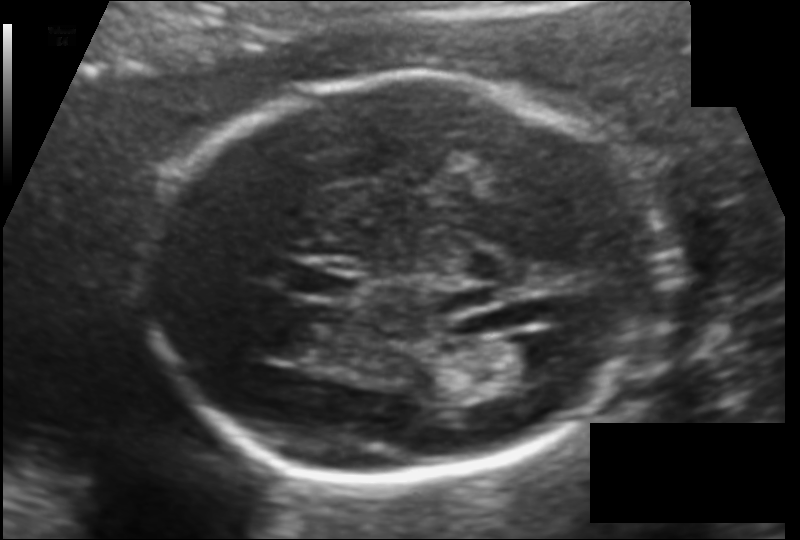
Fetal head ultrasound. Image width: 95.9 mm. Locate the cavum septum pellucidum.

CSP: [286,263,360,306]